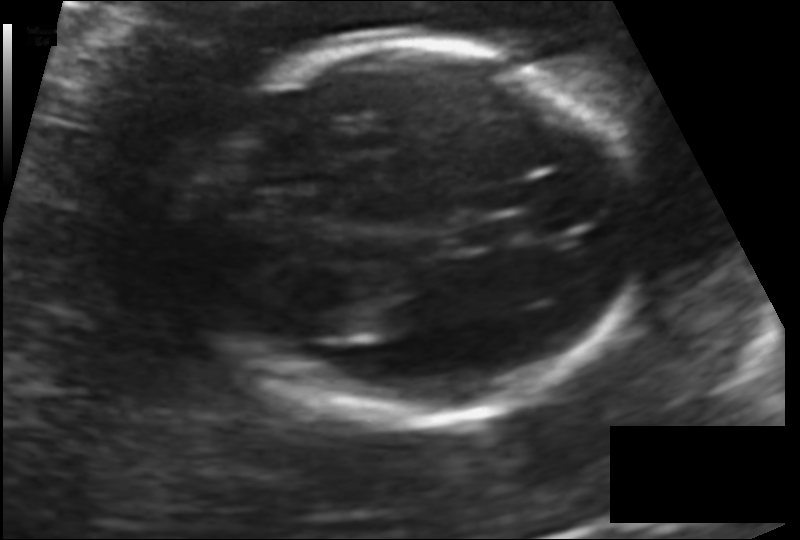
Fetal head ultrasound. Image width: 104.5 mm. Locate the fetal head.

Head: [196,38,634,423]